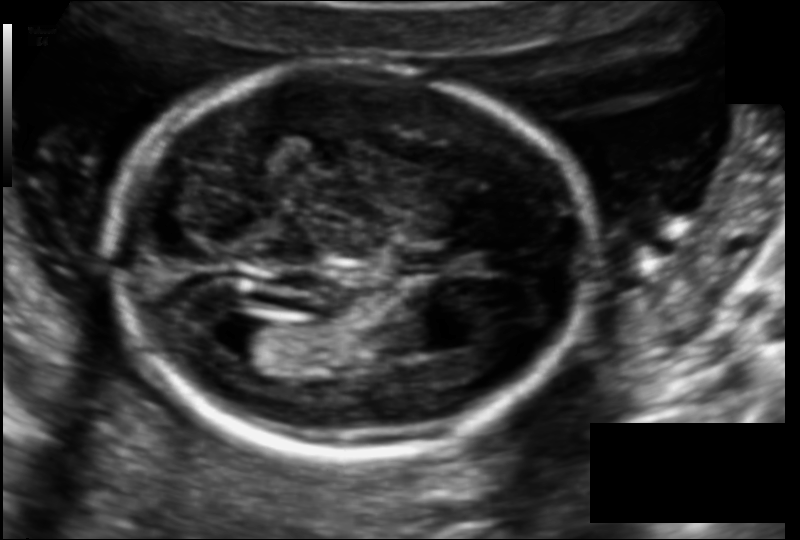
In this fetal head ultrasound, give the bounding box of the lateral ventricle. Image width: 91.5 mm.

[205,307,283,366]